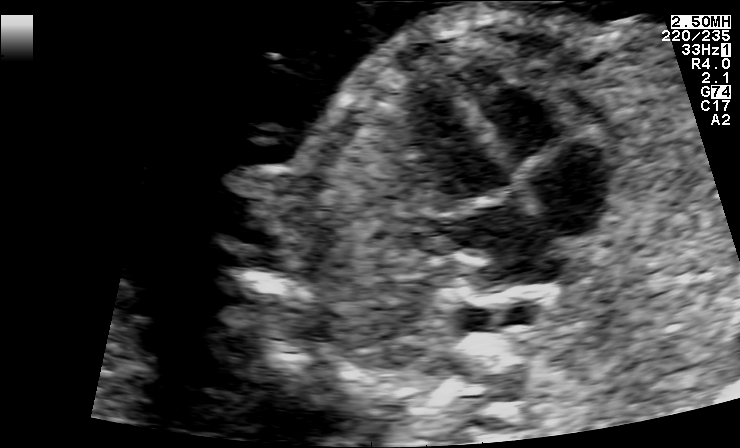
This is a 2D ultrasound frame. Does it show fetal abdomen, fetal brain, fetal femur, fetal thorax, maternal cervix, or other? If it's fetal brain and one of the three standard brain planes (trans-thalamic, trans-cerebellum, trans-ventricular), name which.

Fetal thorax